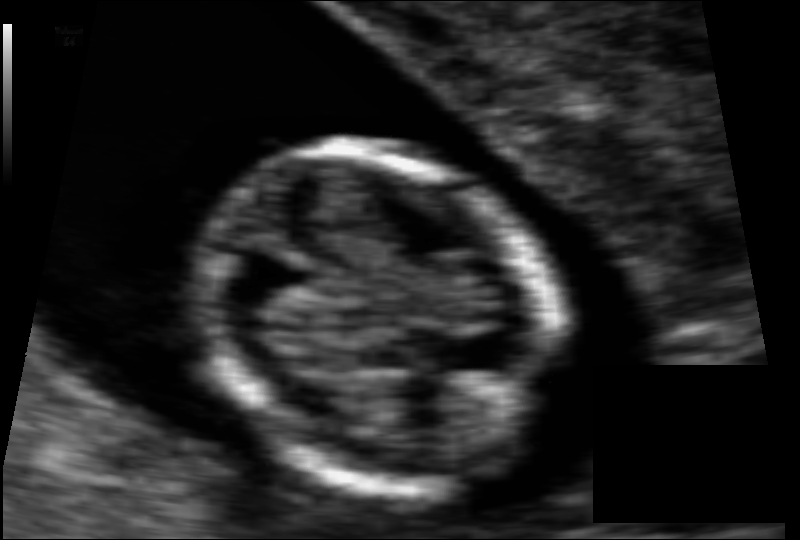
Fetal head ultrasound. Image width: 49.4 mm. Locate the fetal head and, if visible, the cavum septum pellucidum (CSP) and lateral ventricle (LV). Give bounding boxes as [x1,y1,x2,y2].

Head: [198,142,561,493]